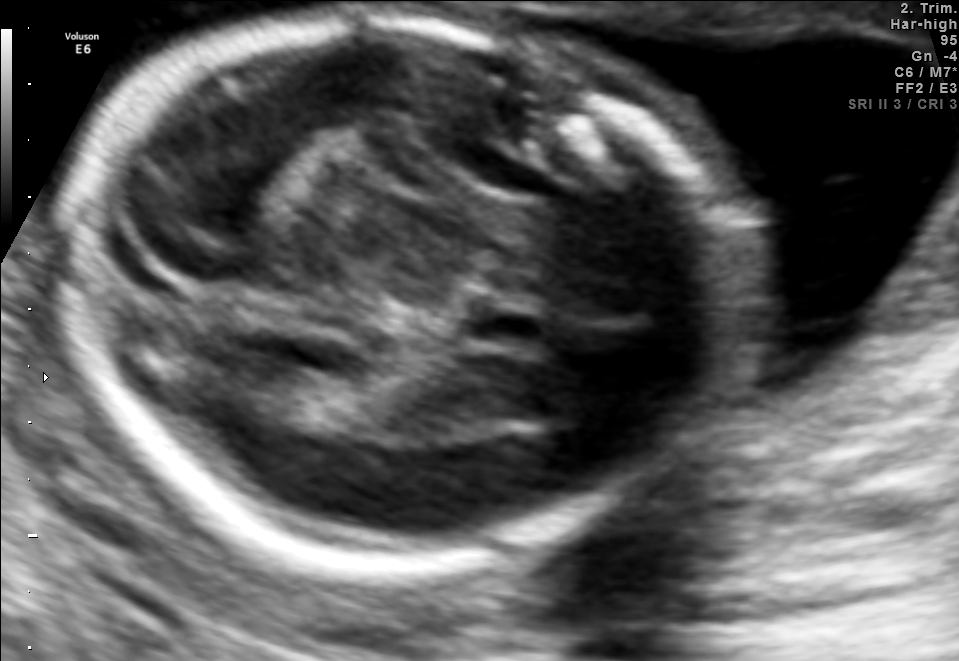
Fetal brain, trans-thalamic plane. Give [x1,y1,x2,y2] bounding boxes for each visible structure among: fetal head, CSP, LV.

Head: [65,17,710,570]
CSP: [465,295,548,355]